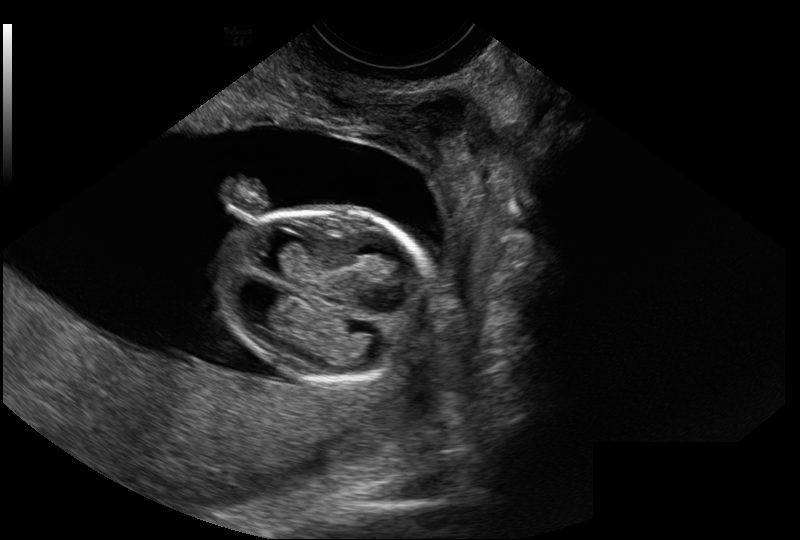
From this fetal ultrasound, estimate the head circumference (image width 91.6 mm).

Head circumference: 73.0 mm.